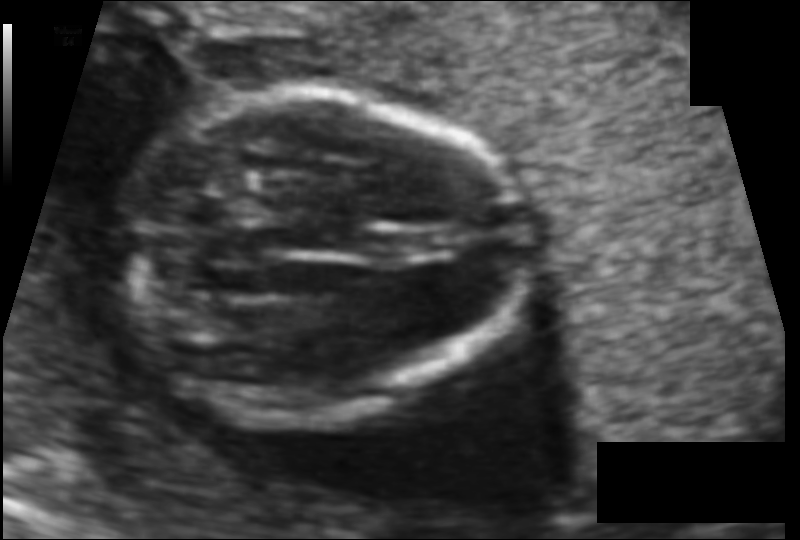
Estimate the fetal head circumference from this 2D ultrasound. Image width: 71.6 mm.

Head circumference: 104.3 mm.